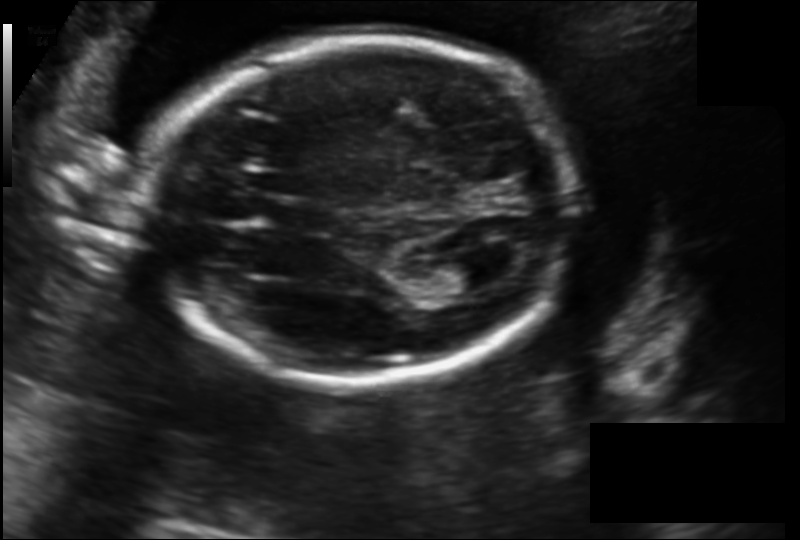
In this fetal head ultrasound, give the bounding box of the lateral ventricle. Image width: 121.4 mm.

[431,250,506,299]